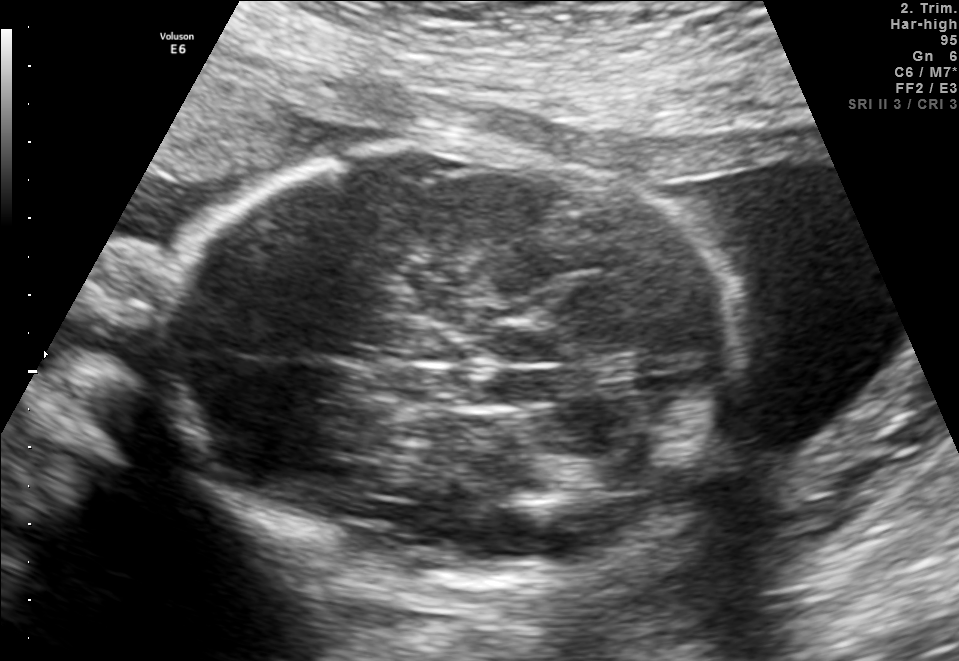
In this fetal brain, trans-thalamic plane, give bounding boxes for the head outline, cavum septum pellucidum (CSP), and lateral ventricle (LV), where visible.

Head: [158,135,741,600]